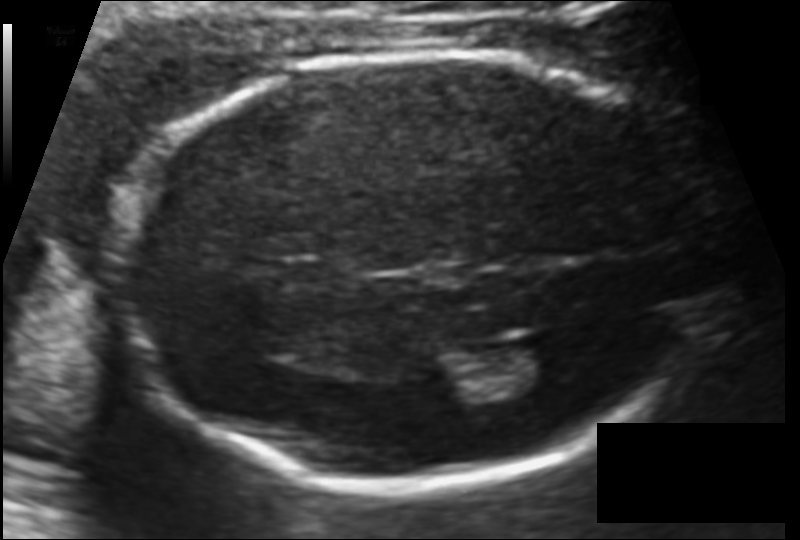
In this fetal head ultrasound, give the bounding box of the fetal head. Image width: 91.0 mm.

[126,51,704,489]